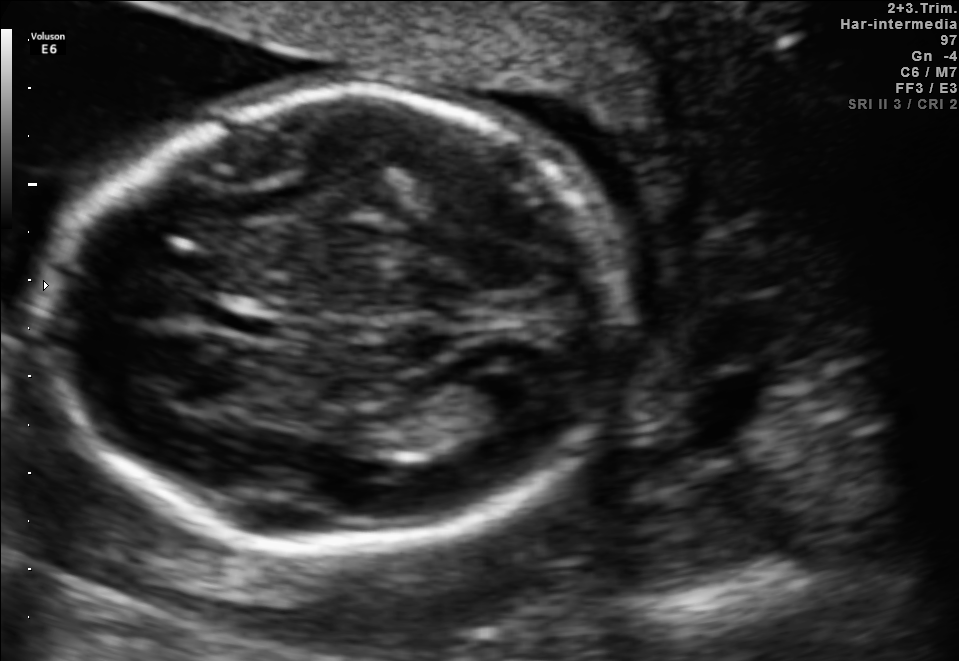
Fetal brain, trans-ventricular plane. Locate the lateral ventricle.

Lateral ventricle: [453,340,556,431]